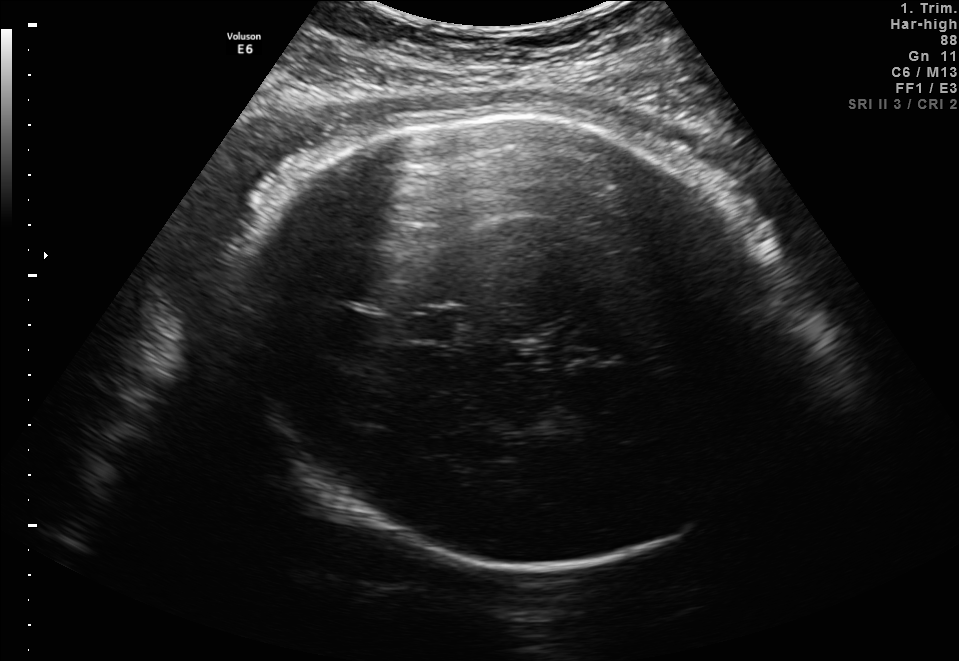
Fetal brain, trans-thalamic plane. Where is the fetal head?

Head bounding box: [236,118,785,565]